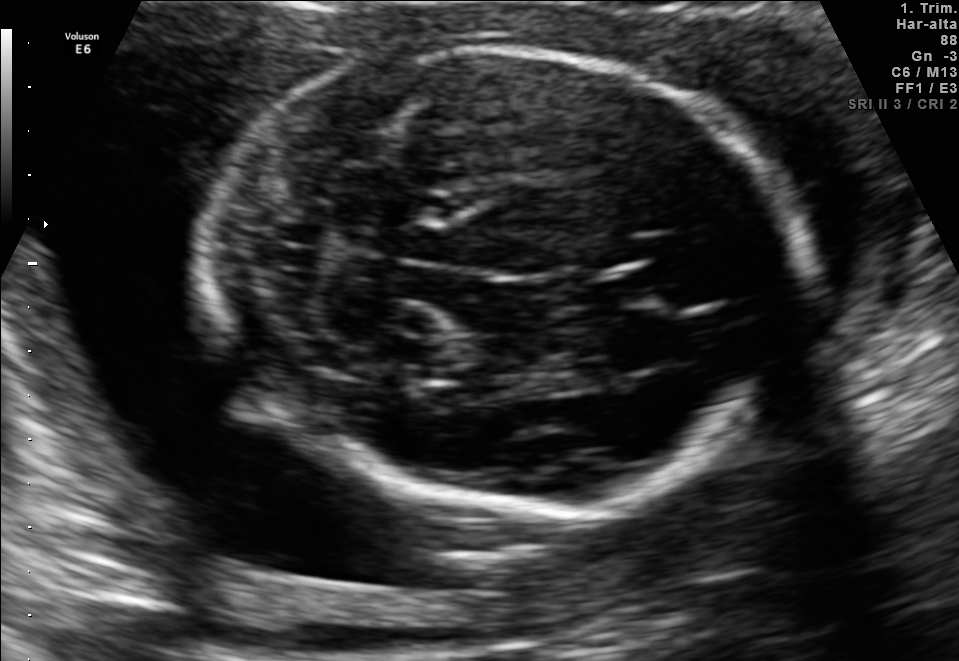
Fetal brain, trans-cerebellum plane. Locate the fetal head.

Head: [200,50,793,505]